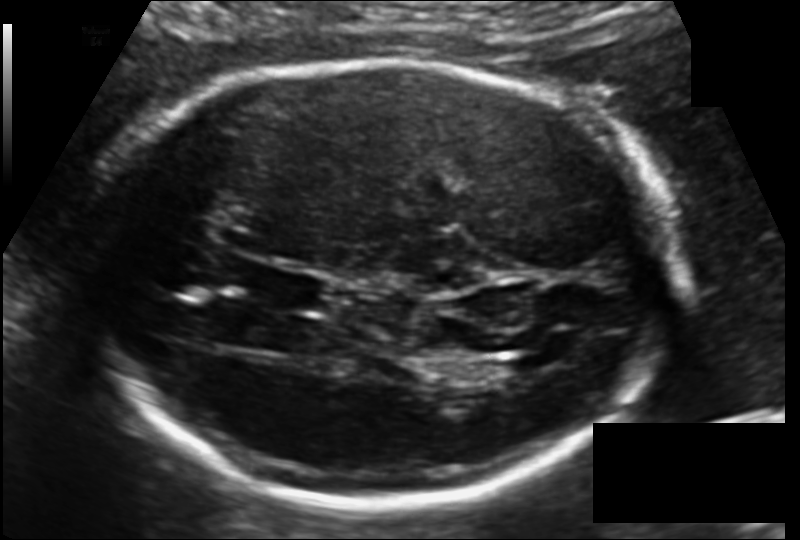
In this fetal head ultrasound, give bounding boxes for the head outline, cavum septum pellucidum (CSP), and lateral ventricle (LV), where visible. Image width: 107.8 mm.

Head: [84,59,674,511]
CSP: [254,264,326,315]
Lateral ventricle: [499,348,555,380]